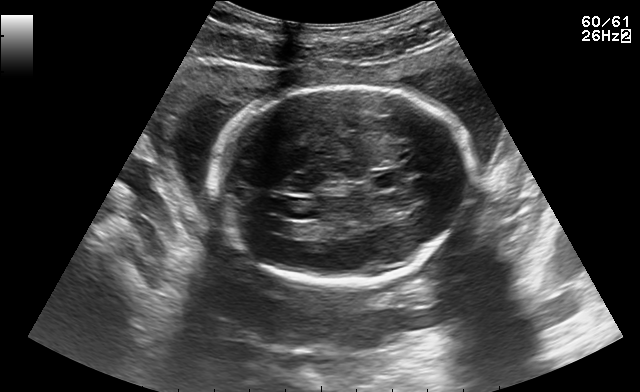
Fetal brain, trans-ventricular plane. Locate the cavum septum pellucidum.

CSP: [373,172,397,190]